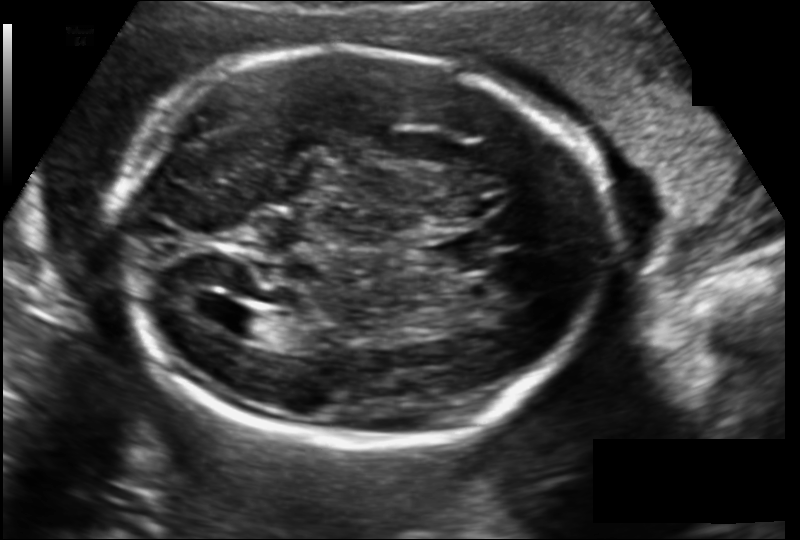
Fetal head ultrasound. Image width: 119.2 mm. Locate the fetal head and, if visible, the cavum septum pellucidum (CSP) and lateral ventricle (LV). Give bounding boxes as [x1,y1,x2,y2].

Head: [113,48,606,443]
CSP: [425,230,487,278]
Lateral ventricle: [219,305,276,343]